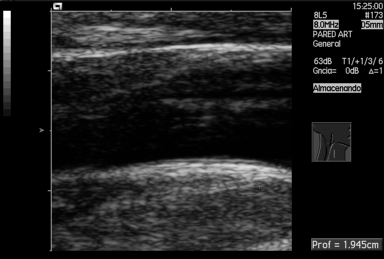
Identify the standard plane in this ultrasound image: fetal abdomen, fetal brain, fetal femur, fetal thorax, maternal cervix, or other. If it's fetal brain and one of the three standard brain planes (trans-thalamic, trans-cerebellum, trans-ventricular), name which.

Other